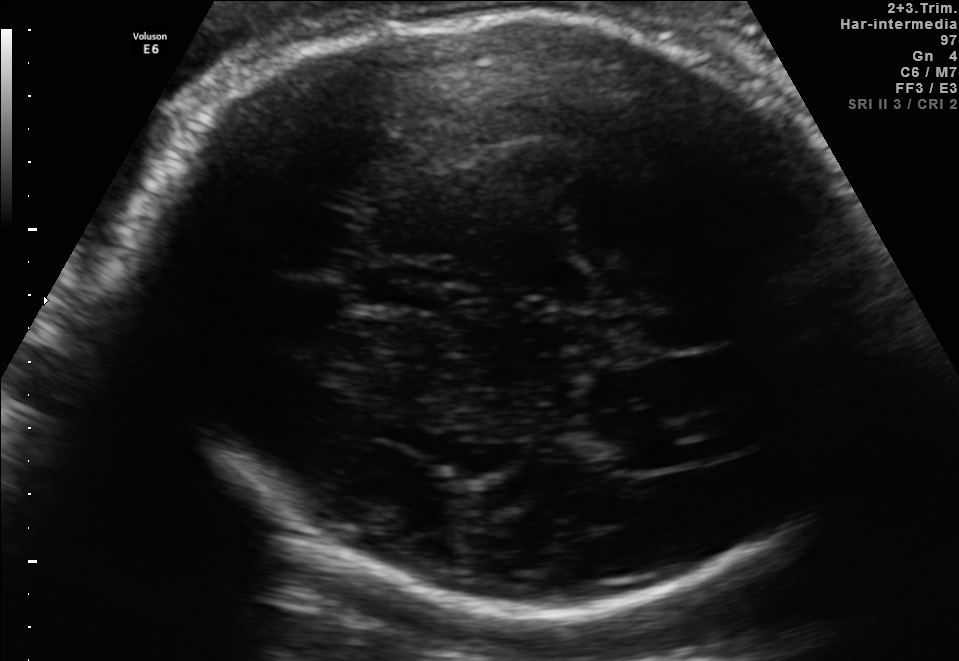
Fetal brain, trans-thalamic plane. Where is the fetal head?

Head bounding box: [137,10,862,615]